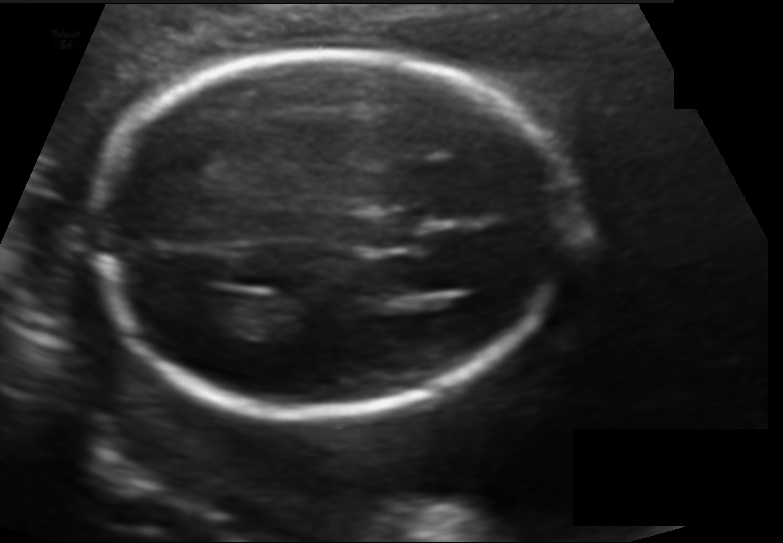
Fetal head ultrasound. Image width: 100.2 mm. Where is the fetal head?

Head bounding box: [93,55,564,412]